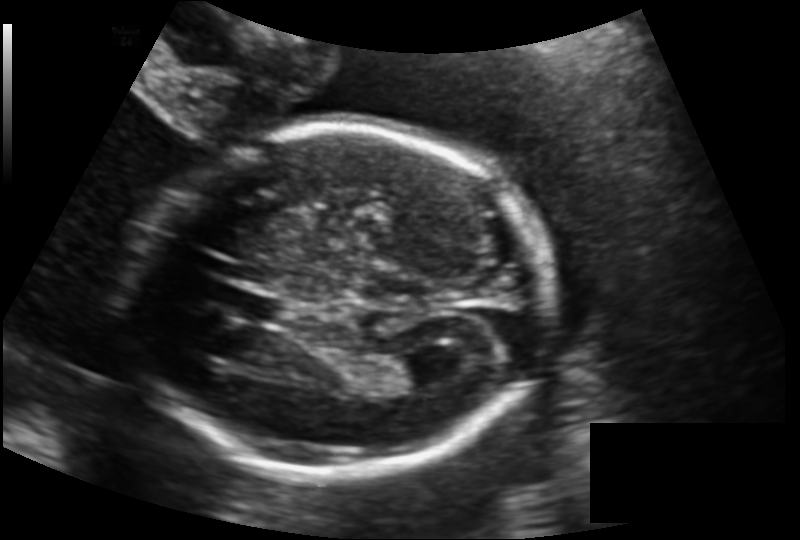
Fetal head ultrasound. Image width: 117.2 mm. Give [x1,y1,x2,y2] bounding boxes for each visible structure among: fetal head, CSP, LV.

Head: [134,125,547,474]
CSP: [225,284,291,330]
Lateral ventricle: [385,350,446,390]